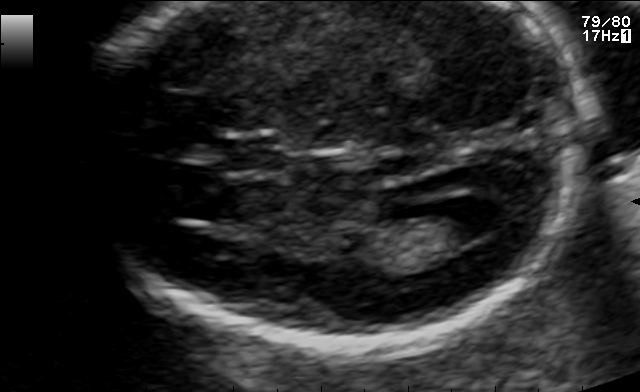
Fetal brain, trans-ventricular plane. Locate the cavum septum pellucidum.

CSP: [222,135,280,172]